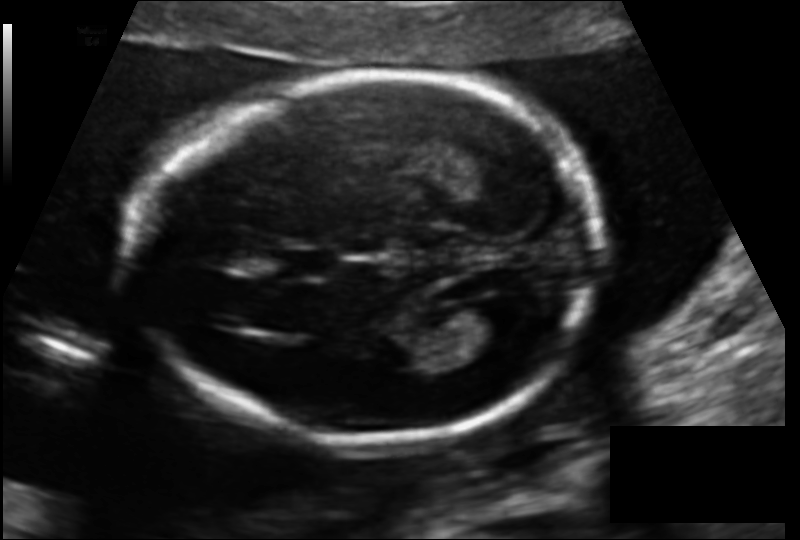
In this fetal head ultrasound, give the bounding box of the cavum septum pellucidum. Image width: 100.2 mm.

[278,248,333,277]